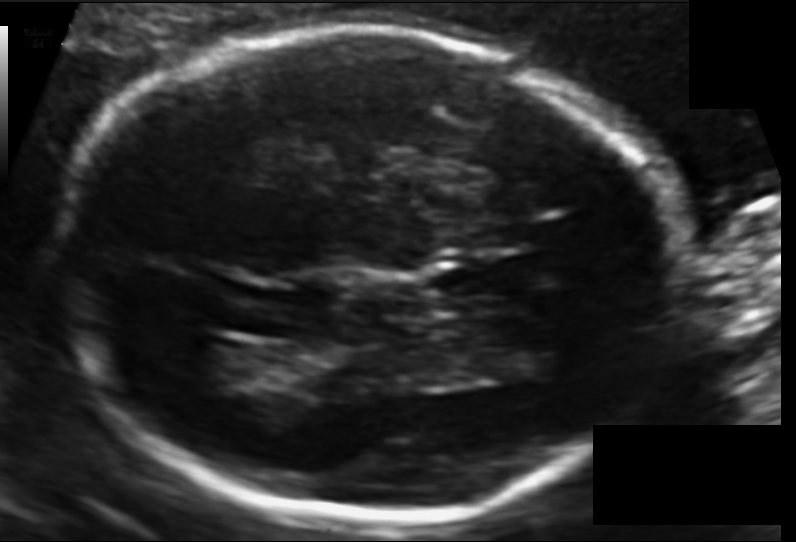
In this fetal head ultrasound, give the bounding box of the lateral ventricle. Image width: 95.4 mm.

[164,330,251,388]